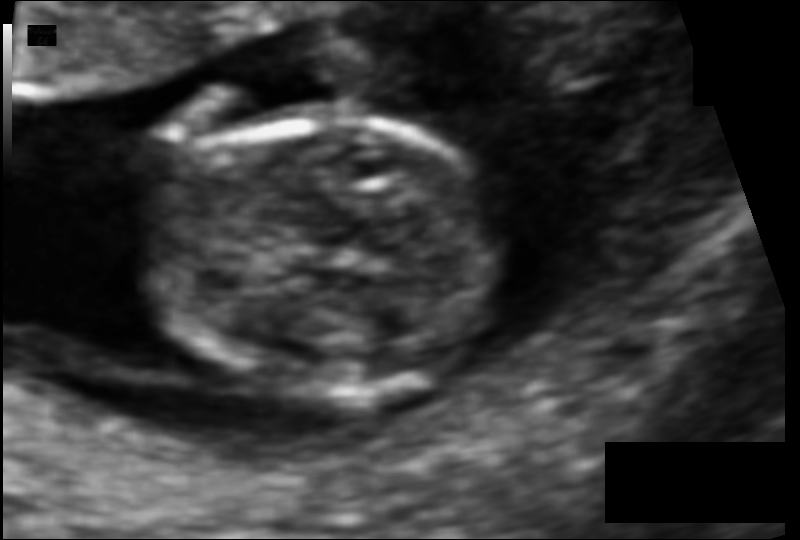
Fetal head ultrasound. Image width: 58.2 mm. Give [x1,y1,x2,y2] bounding boxes for each visible structure among: fetal head, CSP, LV.

Head: [146,120,509,400]